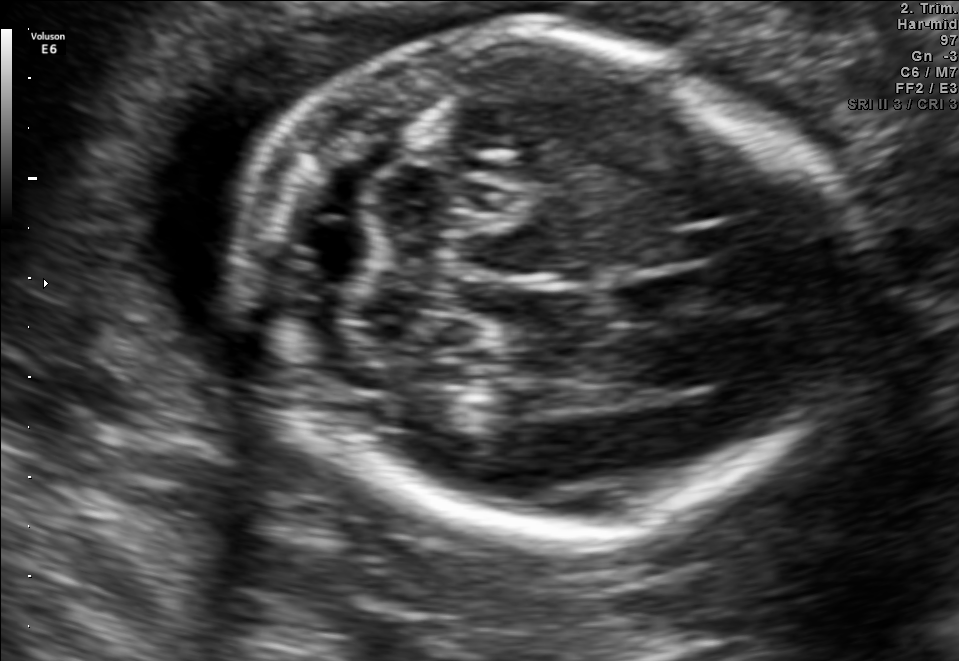
Fetal brain, trans-cerebellum plane. Locate the cavum septum pellucidum.

CSP: [614,263,718,329]